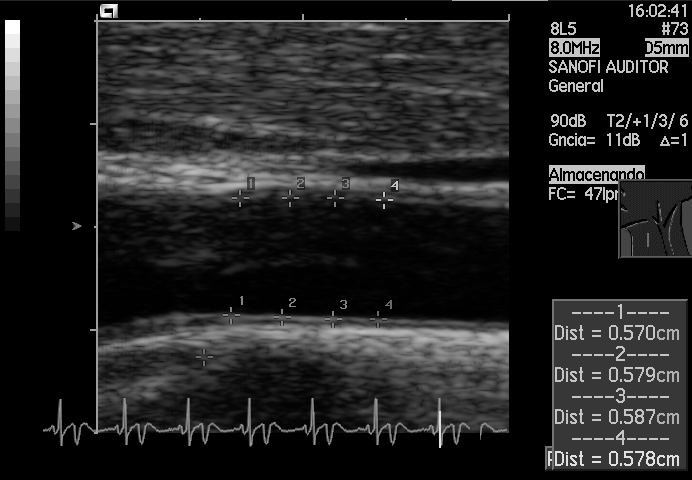
Classify this ultrasound image as one of these — fetal abdomen, fetal brain, fetal femur, fetal thorax, maternal cervix, or other. If it's fetal brain and one of the three standard brain planes (trans-thalamic, trans-cerebellum, trans-ventricular), name which.

Other